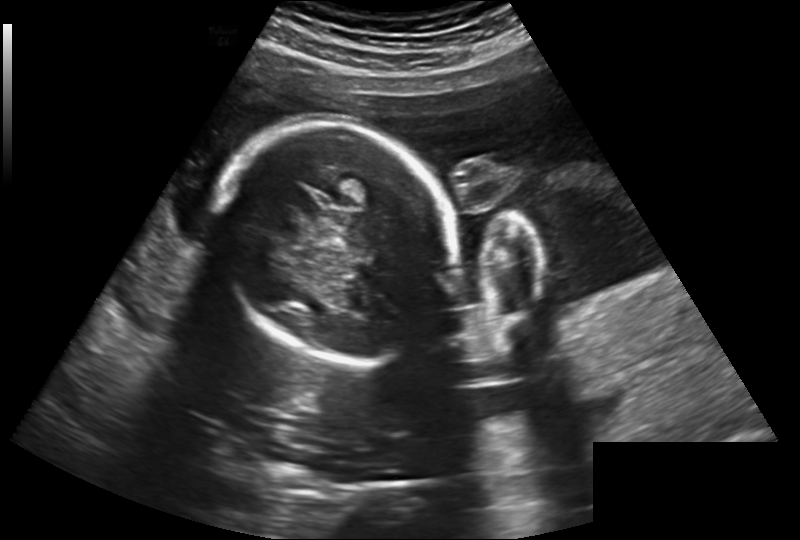
Fetal head ultrasound. Image width: 208.4 mm. Locate the fetal head.

Head: [224,121,450,362]